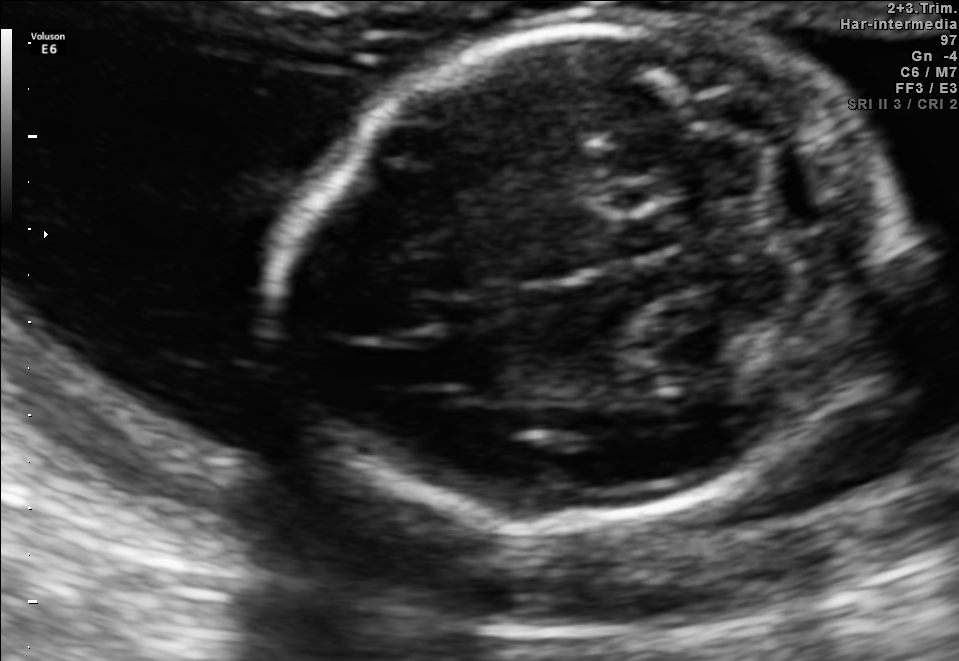
Fetal brain, trans-cerebellum plane. Locate the fetal head.

Head: [281,23,900,530]